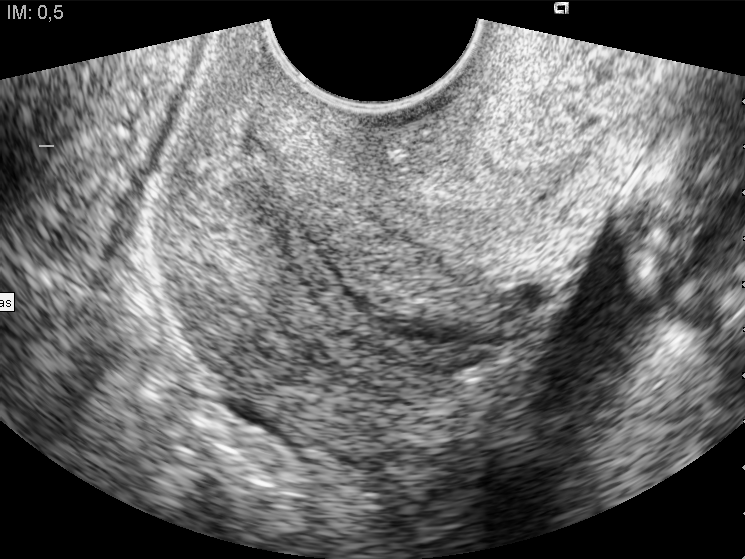
Identify the standard plane in this ultrasound image: fetal abdomen, fetal brain, fetal femur, fetal thorax, maternal cervix, or other. If it's fetal brain and one of the three standard brain planes (trans-thalamic, trans-cerebellum, trans-ventricular), name which.

Maternal cervix